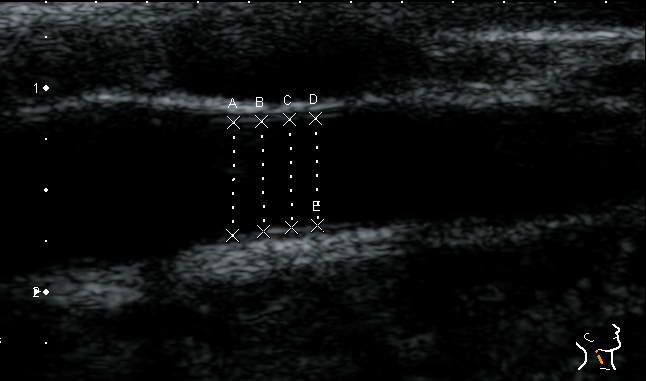
Classify this ultrasound image as one of these — fetal abdomen, fetal brain, fetal femur, fetal thorax, maternal cervix, or other. If it's fetal brain and one of the three standard brain planes (trans-thalamic, trans-cerebellum, trans-ventricular), name which.

Other